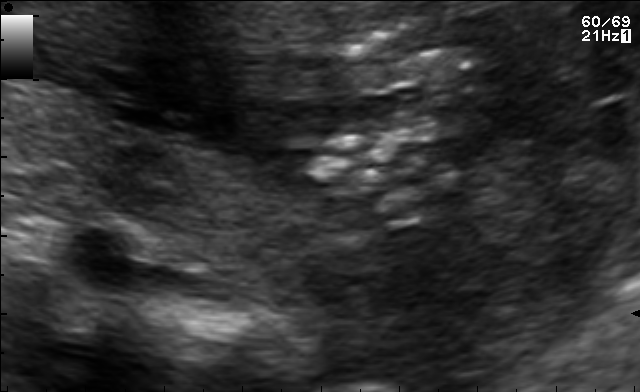
Identify the standard plane in this ultrasound image: fetal abdomen, fetal brain, fetal femur, fetal thorax, maternal cervix, or other. If it's fetal brain and one of the three standard brain planes (trans-thalamic, trans-cerebellum, trans-ventricular), name which.

Other